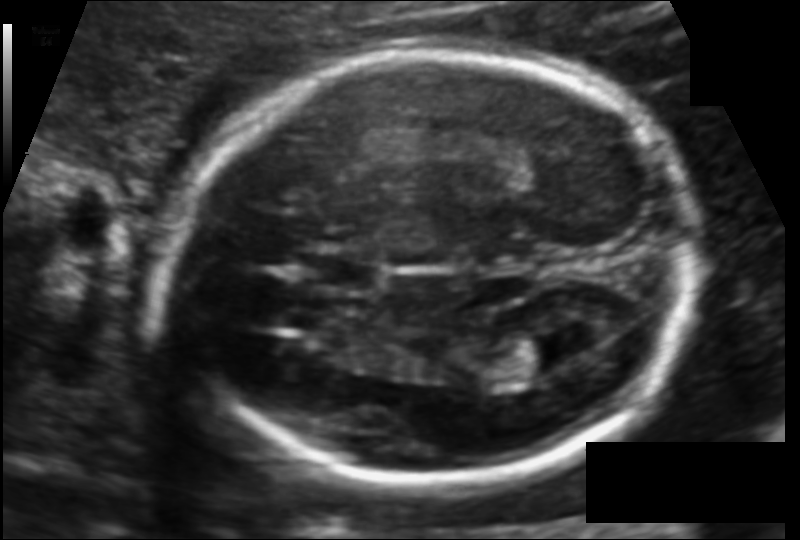
From this fetal ultrasound, estimate the head circumference (image width 90.0 mm).

Head circumference: 172.8 mm.